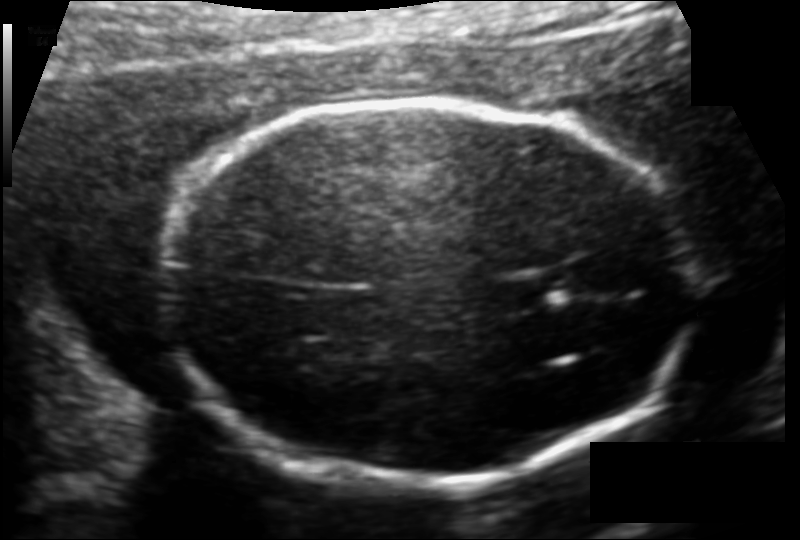
Fetal head ultrasound. Image width: 95.0 mm. Locate the fetal head.

Head: [166,101,694,488]